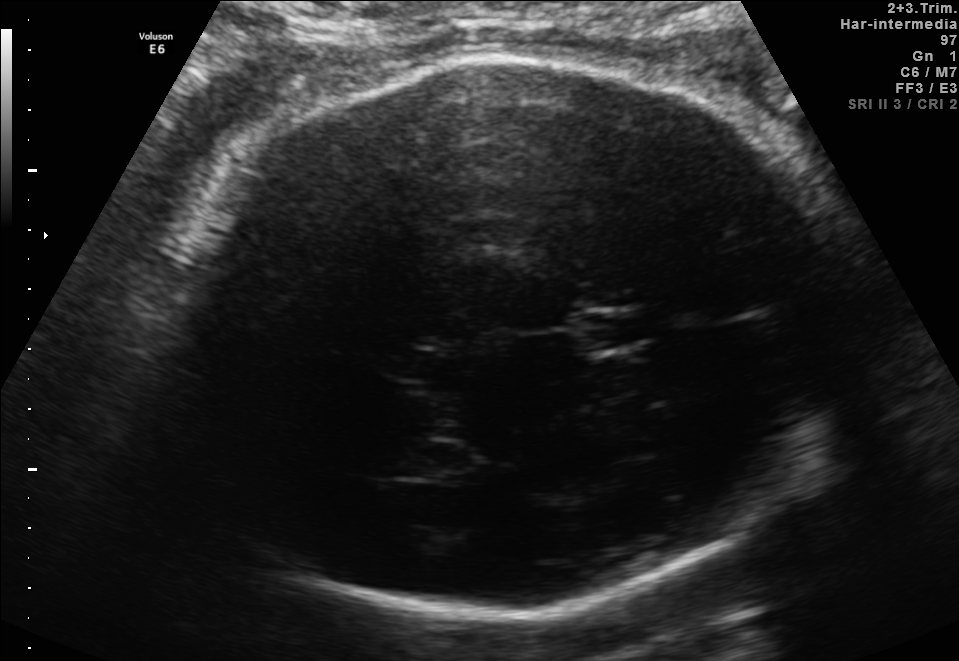
Fetal brain, trans-thalamic plane. Where is the lateral ventricle?

Lateral ventricle bounding box: [380,442,465,479]